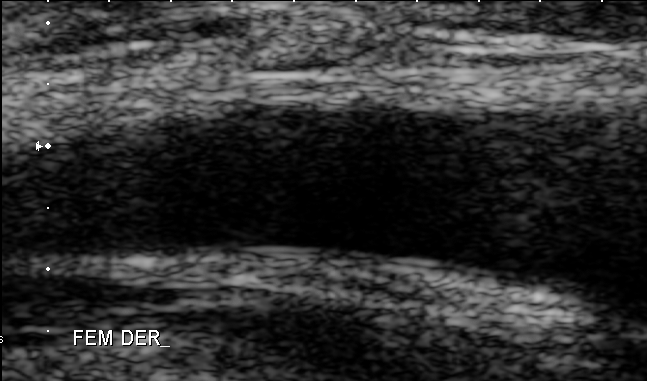
This is a 2D ultrasound frame. Does it show fetal abdomen, fetal brain, fetal femur, fetal thorax, maternal cervix, or other? If it's fetal brain and one of the three standard brain planes (trans-thalamic, trans-cerebellum, trans-ventricular), name which.

Other